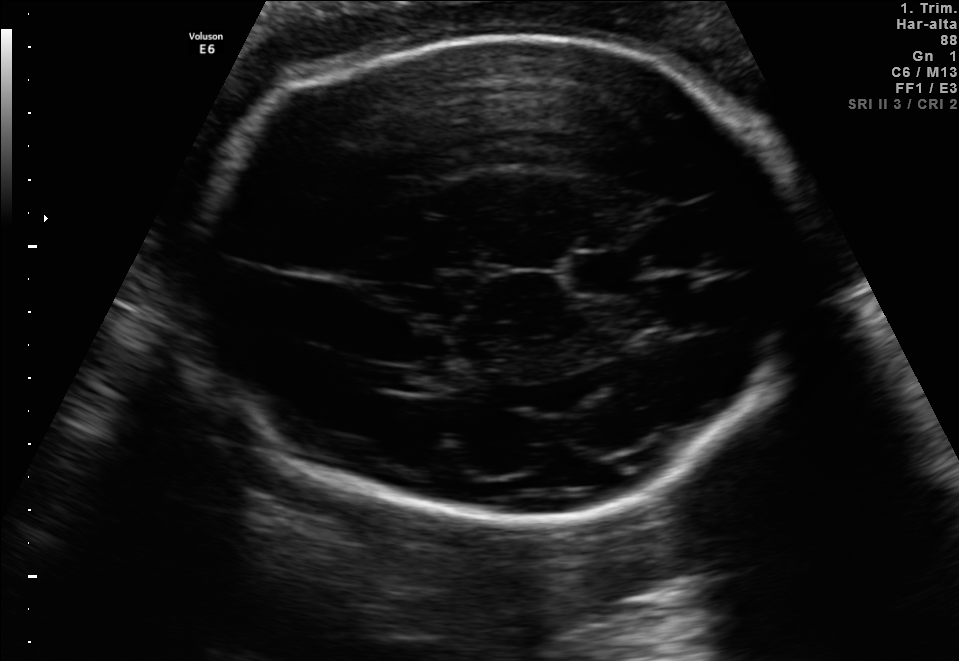
Fetal brain, trans-thalamic plane. Where is the lateral ventricle?

Lateral ventricle bounding box: [370,363,449,396]